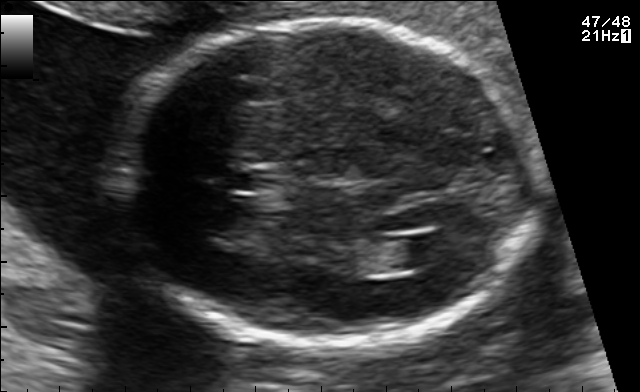
In this fetal brain, trans-ventricular plane, give the bounding box of the cavum septum pellucidum.

[231,169,273,191]